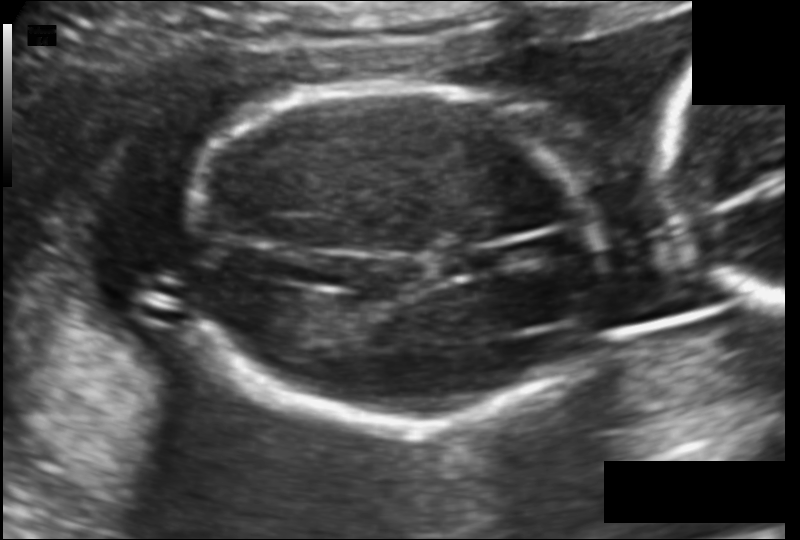
Fetal head ultrasound. Image width: 94.3 mm. Locate the fetal head and, if visible, the cavum septum pellucidum (CSP) and lateral ventricle (LV). Give bounding boxes as [x1,y1,x2,y2].

Head: [183,83,601,425]
CSP: [441,248,486,277]